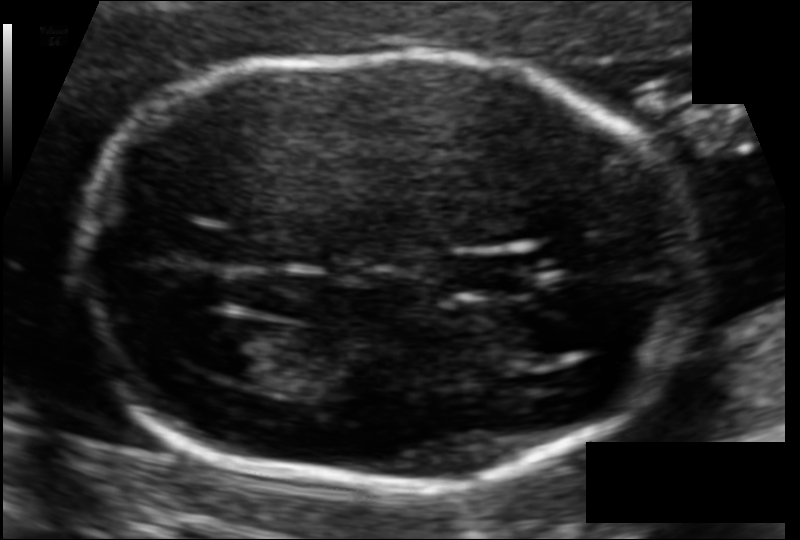
Fetal head ultrasound. Image width: 73.9 mm. Where is the cavum septum pellucidum?

CSP bounding box: [447,254,529,292]